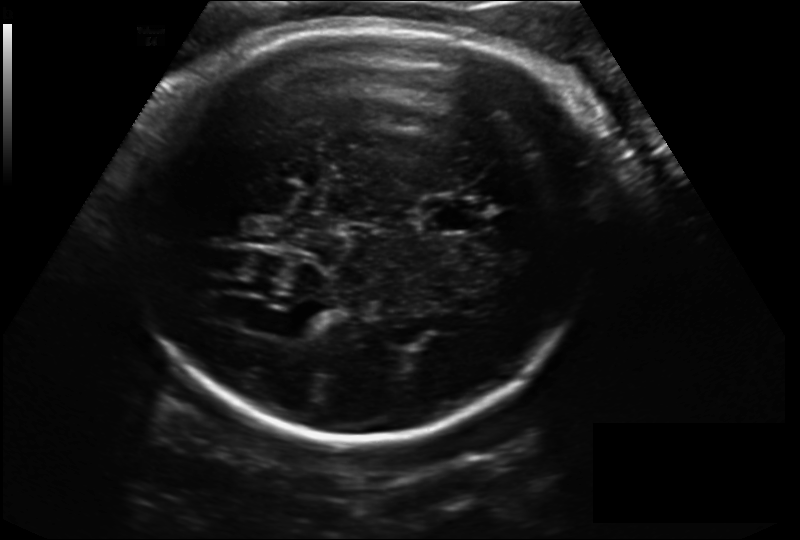
What is the fetal head circumference? Image width is 158.7 mm.

282.8 mm